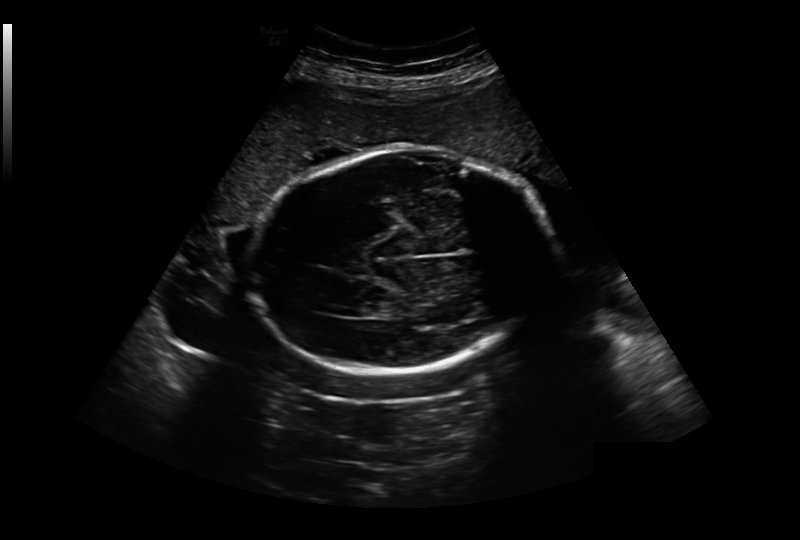
Estimate the fetal head circumference from this 2D ultrasound.

Head circumference: 291.3 mm (image width 278.8 mm).